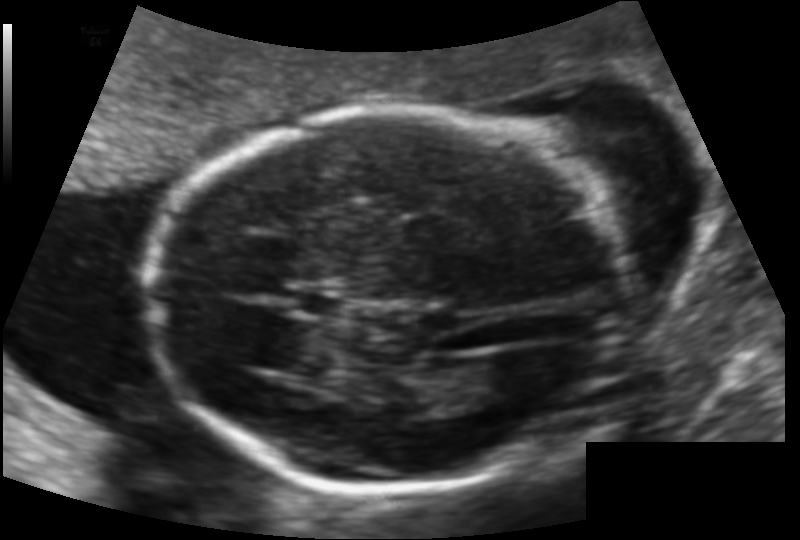
Measure the fetal head circumference shown in this ultrasound image. Image width: 94.5 mm.

Head circumference: 163.6 mm.